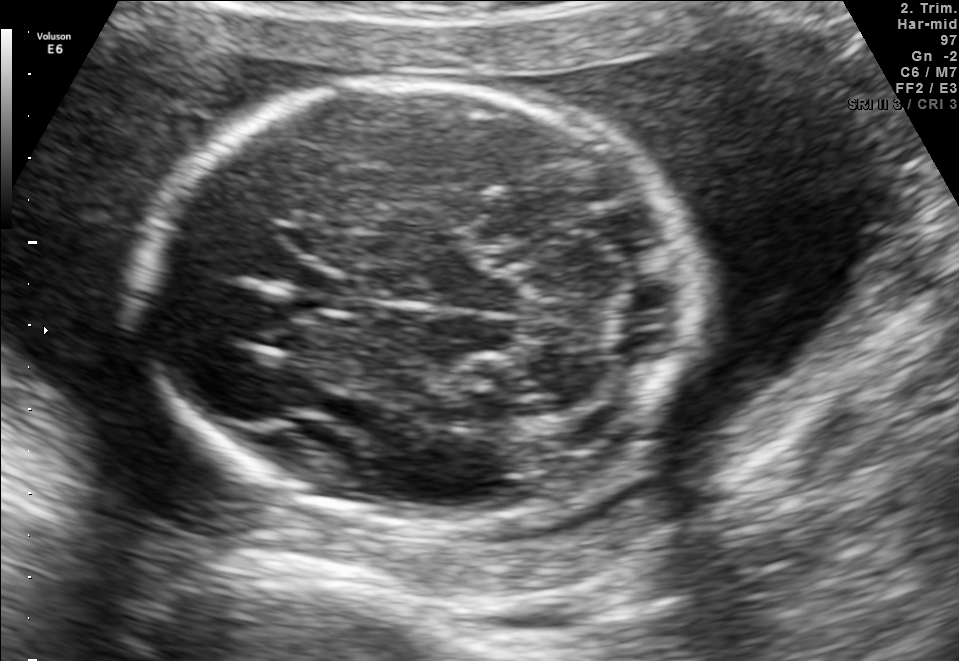
Fetal brain, trans-cerebellum plane. Locate the fetal head.

Head: [142,77,691,528]